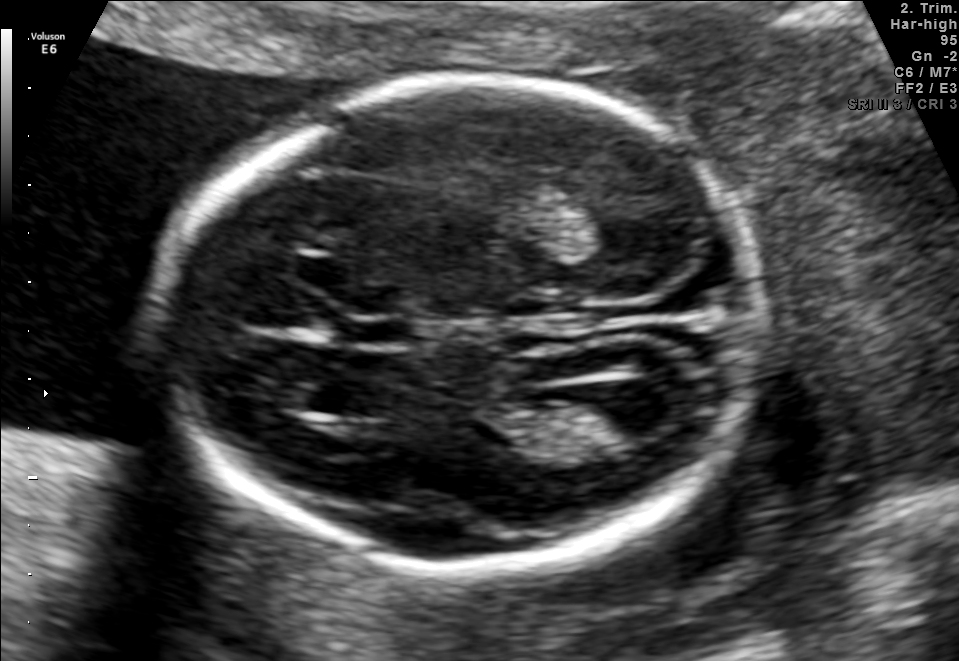
In this fetal brain, trans-ventricular plane, give the bounding box of the lateral ventricle.

[578,368,686,454]